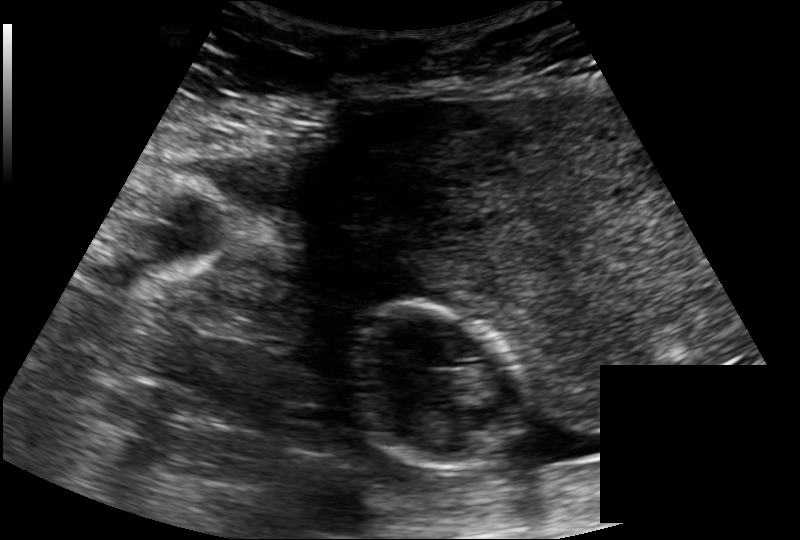
Fetal head ultrasound. Image width: 136.5 mm. Where is the fetal head?

Head bounding box: [345,302,516,470]